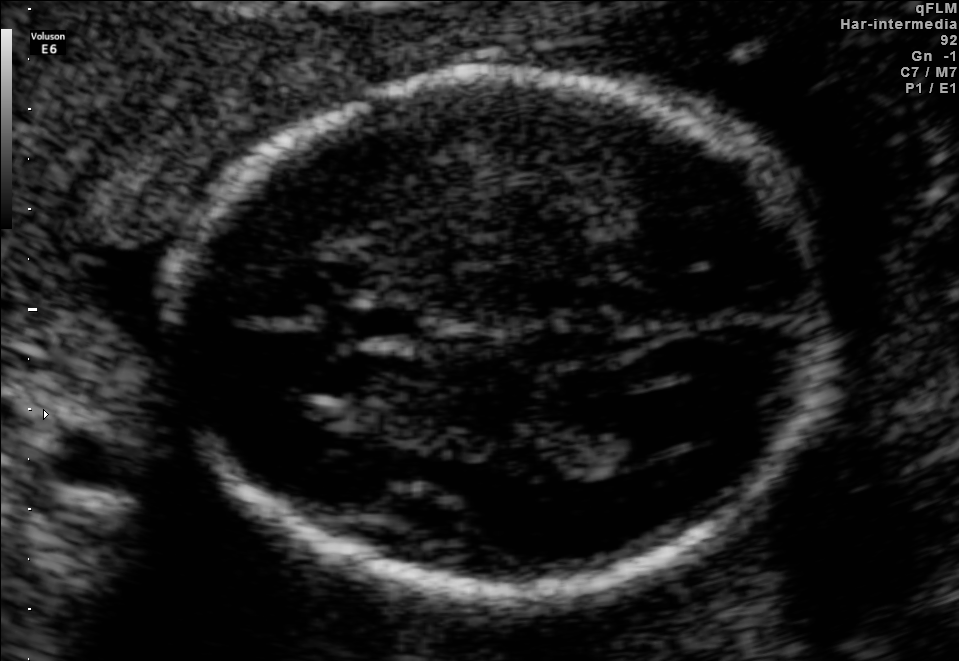
This is a 2D ultrasound frame. Does it show fetal abdomen, fetal brain, fetal femur, fetal thorax, maternal cervix, or other? If it's fetal brain and one of the three standard brain planes (trans-thalamic, trans-cerebellum, trans-ventricular), name which.

Fetal brain (trans-ventricular plane)